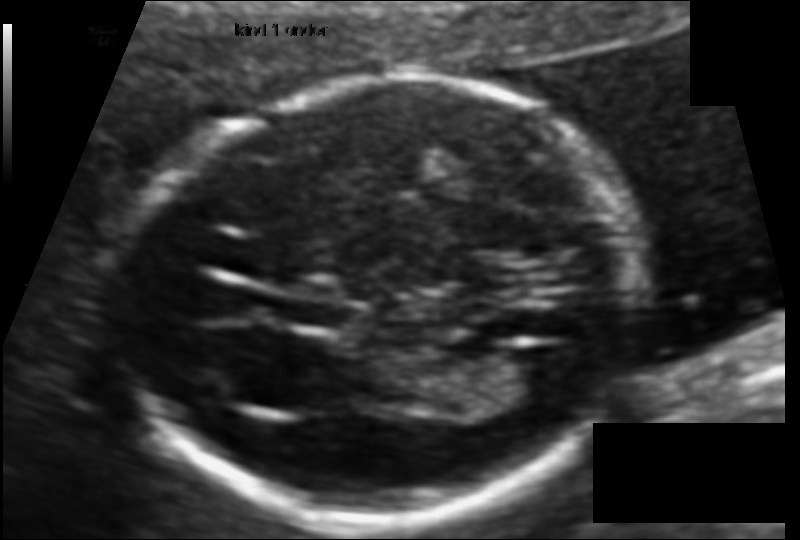
Estimate the fetal head circumference from this 2D ultrasound. Image width: 75.7 mm.

Head circumference: 148.9 mm.